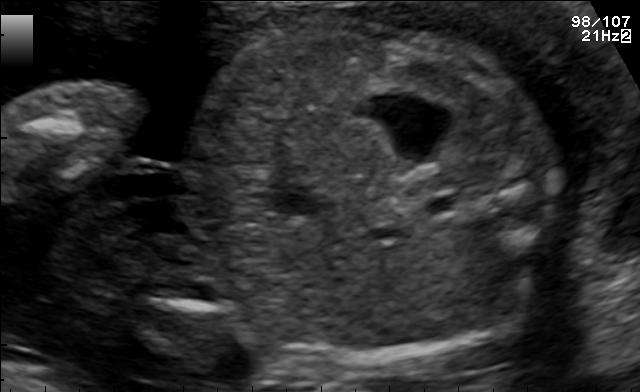
Classify this ultrasound image as one of these — fetal abdomen, fetal brain, fetal femur, fetal thorax, maternal cervix, or other. If it's fetal brain and one of the three standard brain planes (trans-thalamic, trans-cerebellum, trans-ventricular), name which.

Fetal abdomen